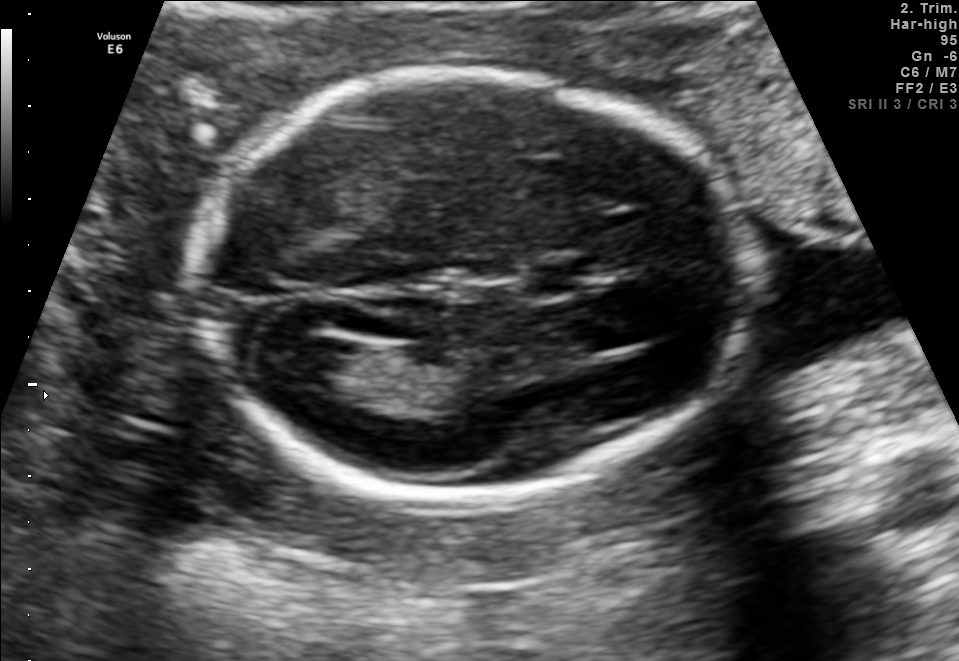
Fetal brain, trans-ventricular plane. Where is the cavum septum pellucidum?

CSP bounding box: [521,248,609,306]